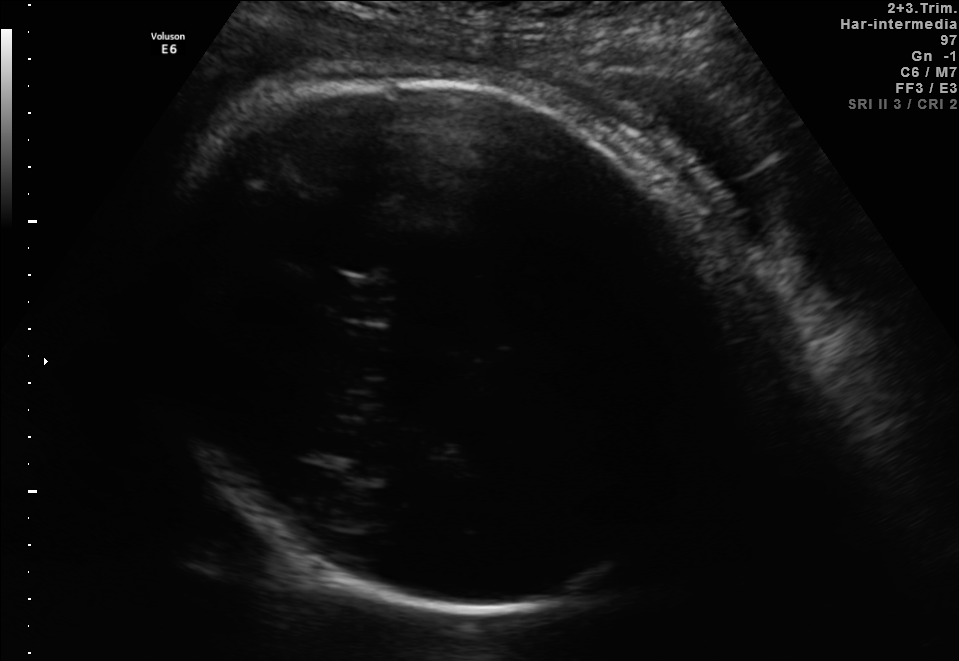
Fetal brain, trans-thalamic plane. Locate the fetal head.

Head: [144,79,735,612]